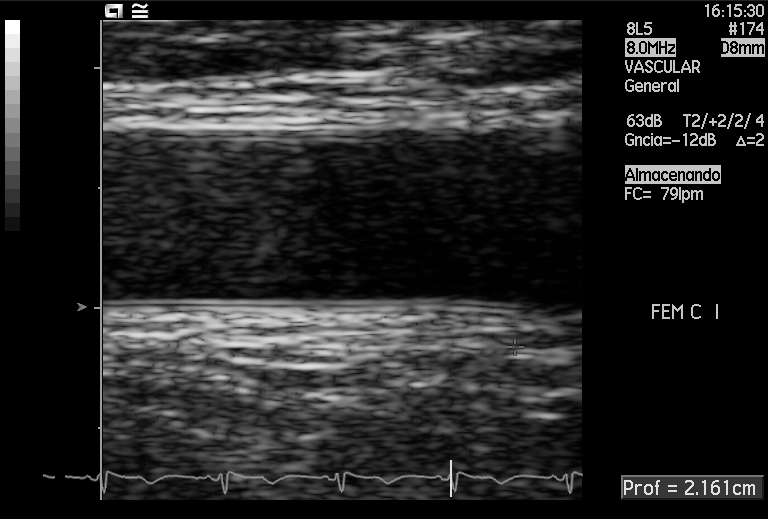
Which standard ultrasound plane is shown: fetal abdomen, fetal brain, fetal femur, fetal thorax, maternal cervix, or other? If it's fetal brain and one of the three standard brain planes (trans-thalamic, trans-cerebellum, trans-ventricular), name which.

Other